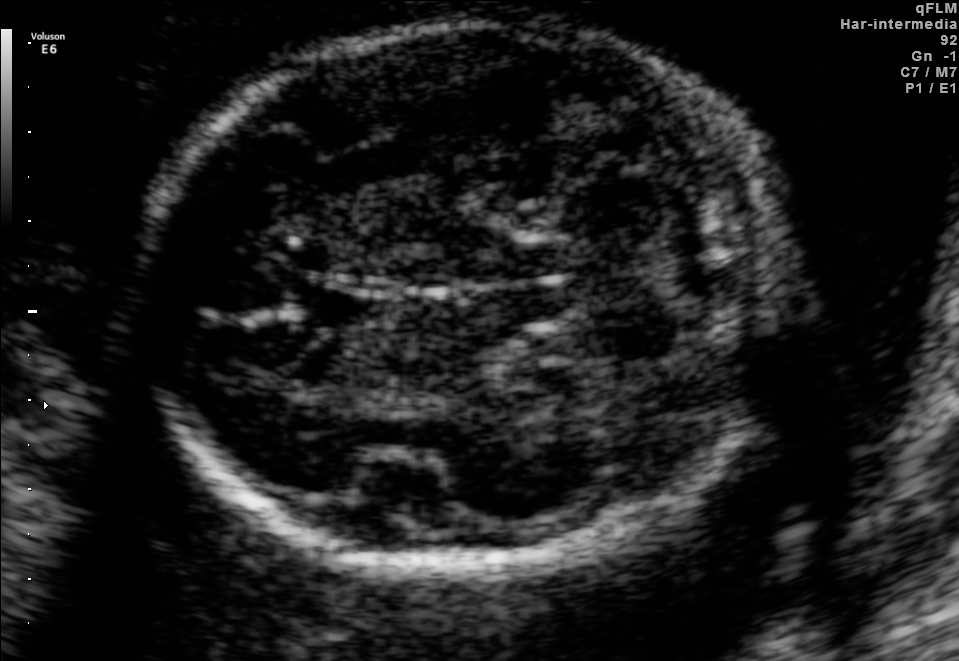
In this fetal brain, trans-cerebellum plane, give bounding boxes for the head outline, cavum septum pellucidum (CSP), and lateral ventricle (LV), where visible.

Head: [145,28,776,567]
CSP: [289,284,390,333]